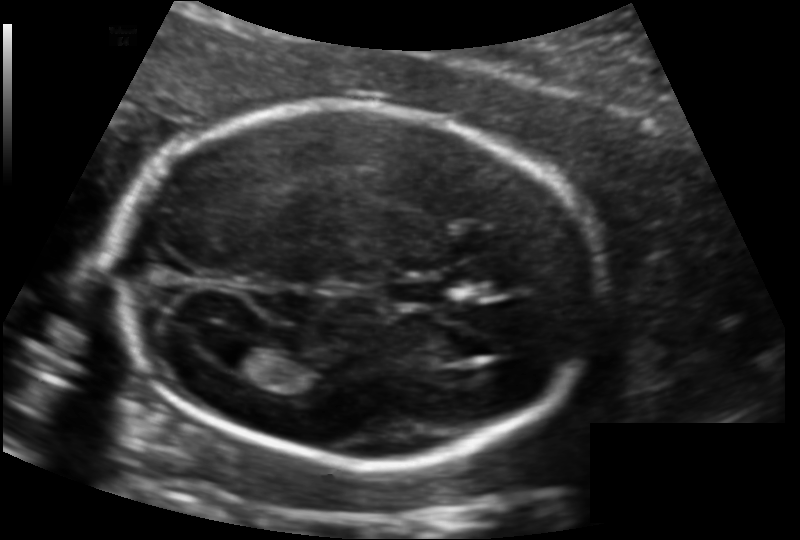
Estimate the fetal head circumference from this 2D ultrasound. Image width: 107.1 mm.

Head circumference: 183.8 mm.